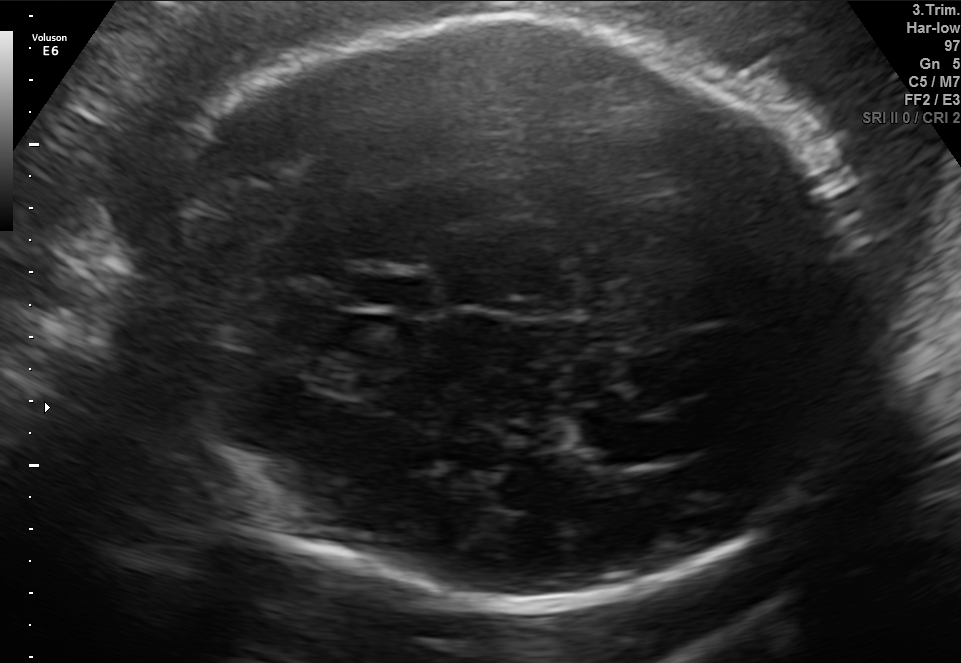
In this fetal brain, trans-thalamic plane, give the bounding box of the fetal head.

[152,19,875,608]